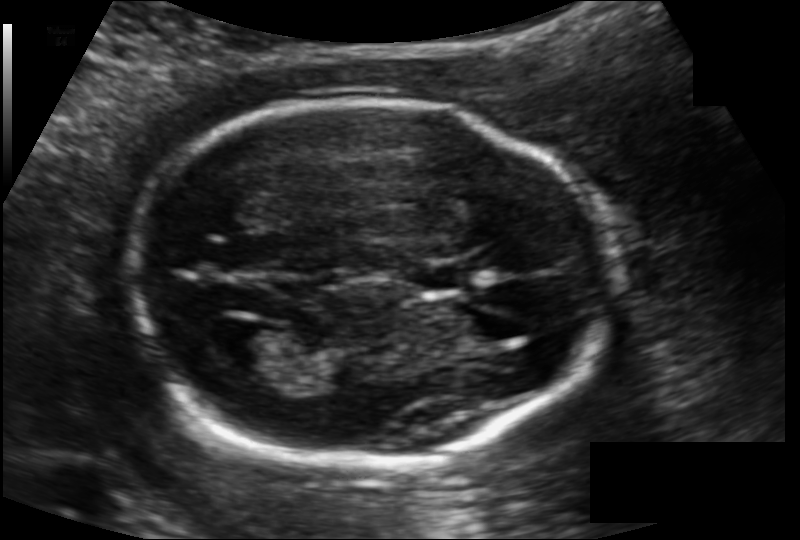
What is the fetal head circumference? Image width is 96.5 mm.

164.1 mm